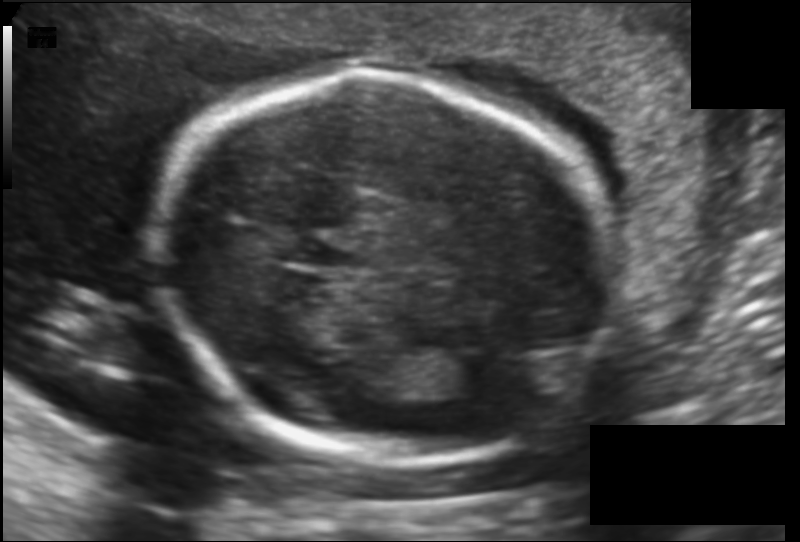
Fetal head ultrasound. Image width: 103.7 mm. Give [x1,y1,x2,y2] bounding boxes for each visible structure among: fetal head, CSP, LV.

Head: [165,72,618,463]